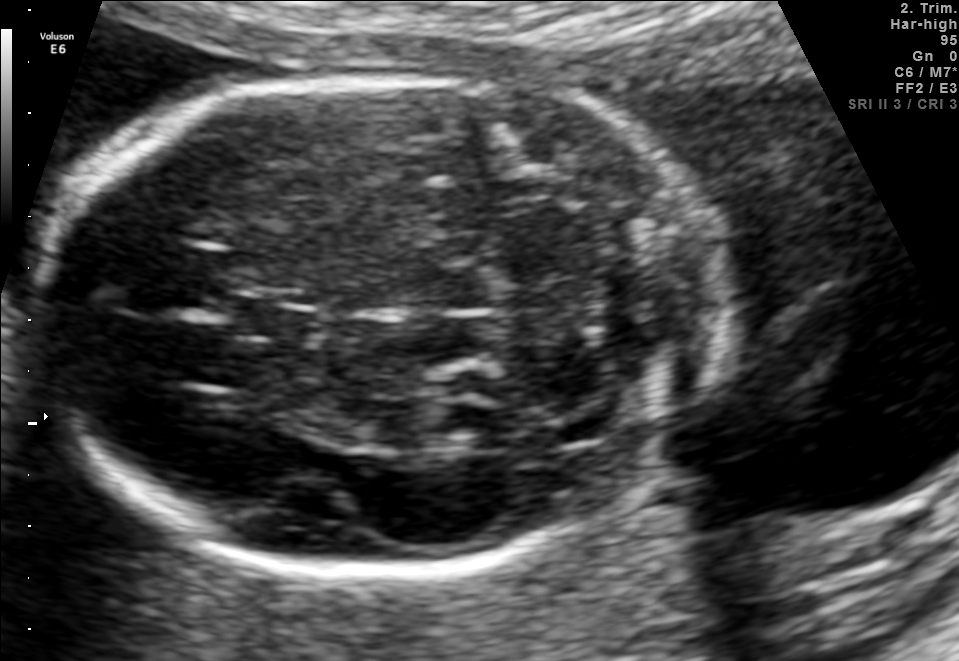
In this fetal brain, trans-cerebellum plane, give the bounding box of the fetal head.

[37,71,728,574]